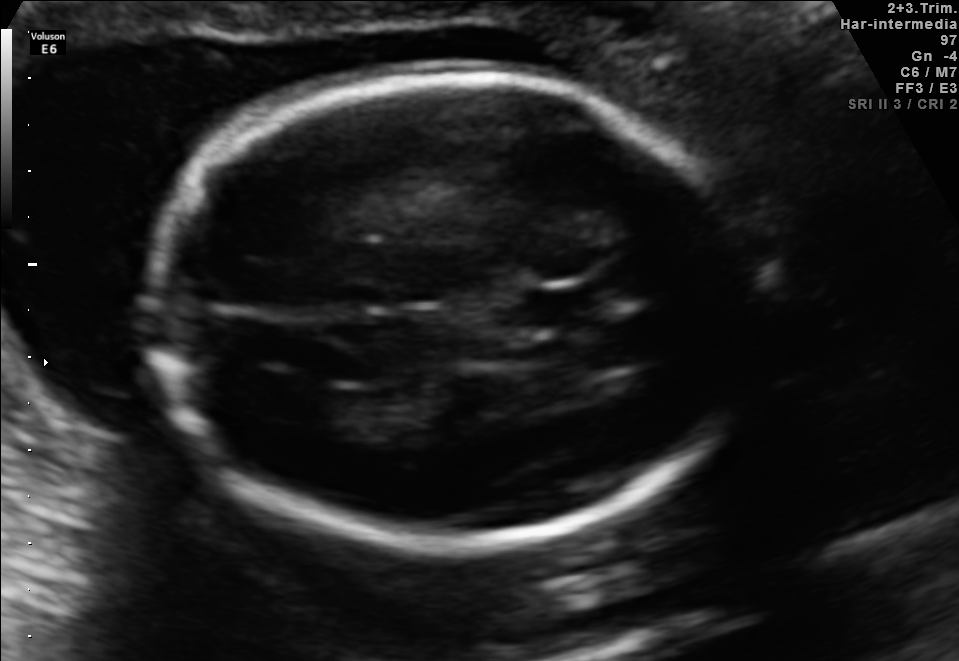
Fetal brain, trans-ventricular plane. Where is the cavum septum pellucidum?

CSP bounding box: [517,291,601,329]